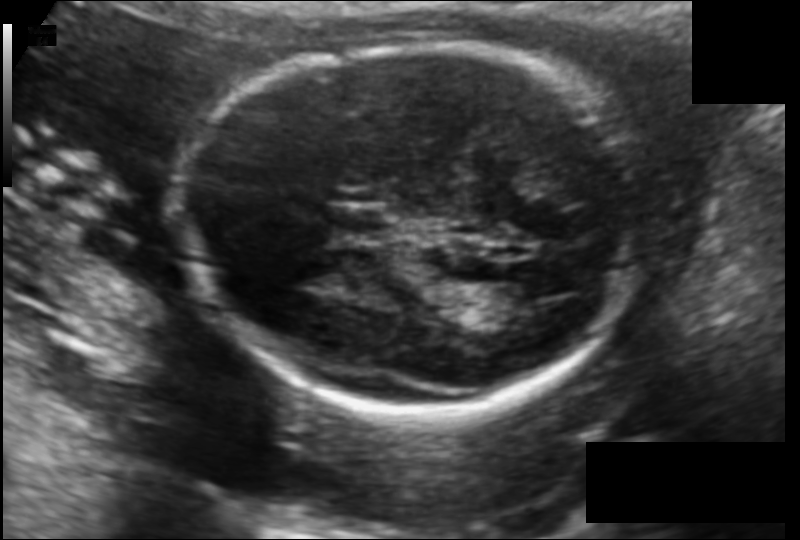
Measure the fetal head circumference shown in this ultrasound image. Image width: 98.5 mm.

Head circumference: 165.8 mm.